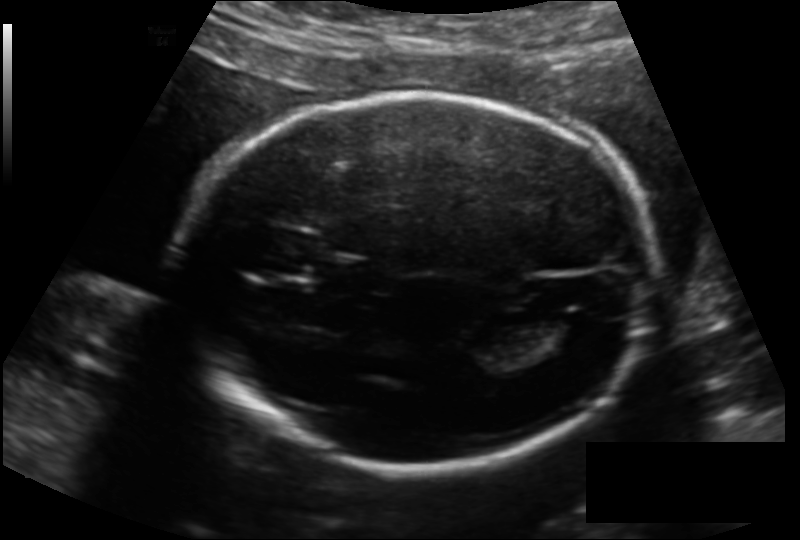
In this fetal head ultrasound, give bounding boxes for the head outline, cavum septum pellucidum (CSP), and lateral ventricle (LV), where visible. Image width: 120.8 mm.

Head: [174,94,652,467]
Lateral ventricle: [534,306,600,354]